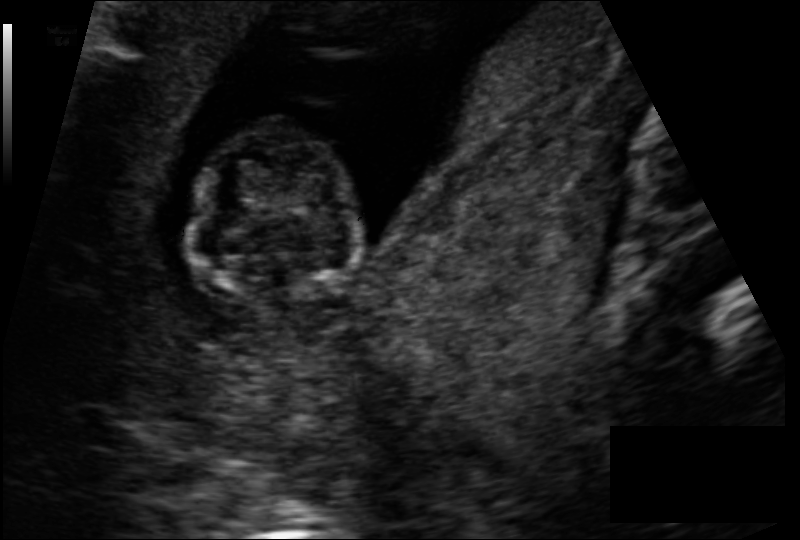
Measure the fetal head circumference shown in this ultrasound image. Image width: 90.4 mm.

Head circumference: 67.3 mm.